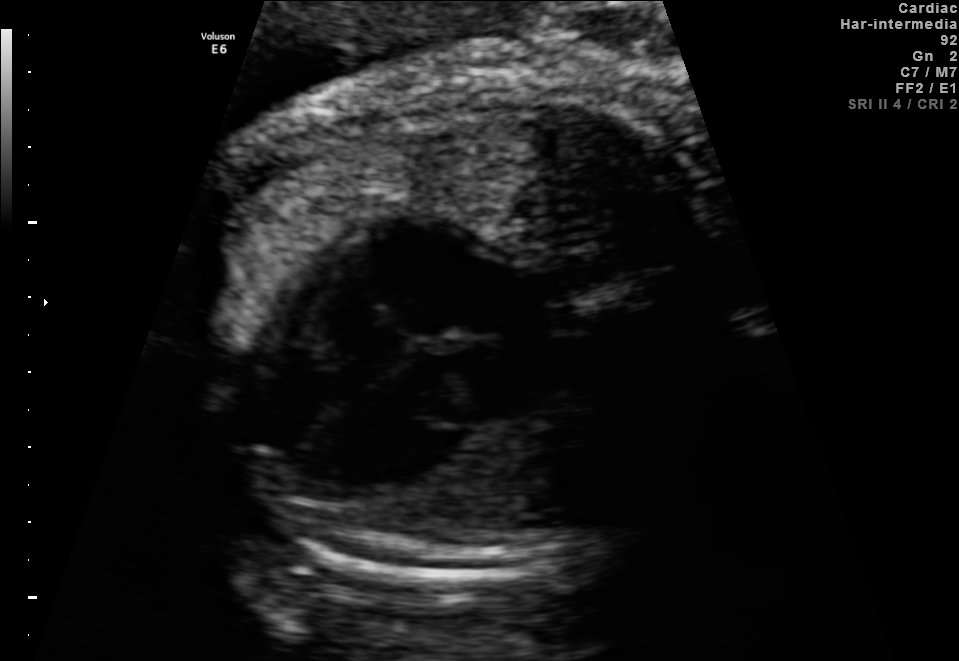
This is a 2D ultrasound frame. Does it show fetal abdomen, fetal brain, fetal femur, fetal thorax, maternal cervix, or other? If it's fetal brain and one of the three standard brain planes (trans-thalamic, trans-cerebellum, trans-ventricular), name which.

Fetal thorax